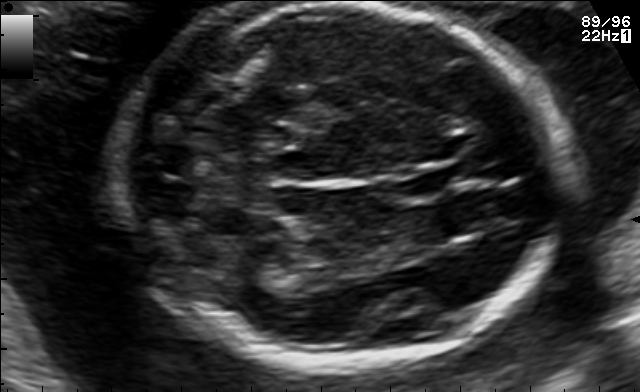
Fetal brain, trans-thalamic plane. Give [x1,y1,x2,y2] bounding boxes for each visible structure among: fetal head, CSP, LV.

Head: [115,2,558,365]